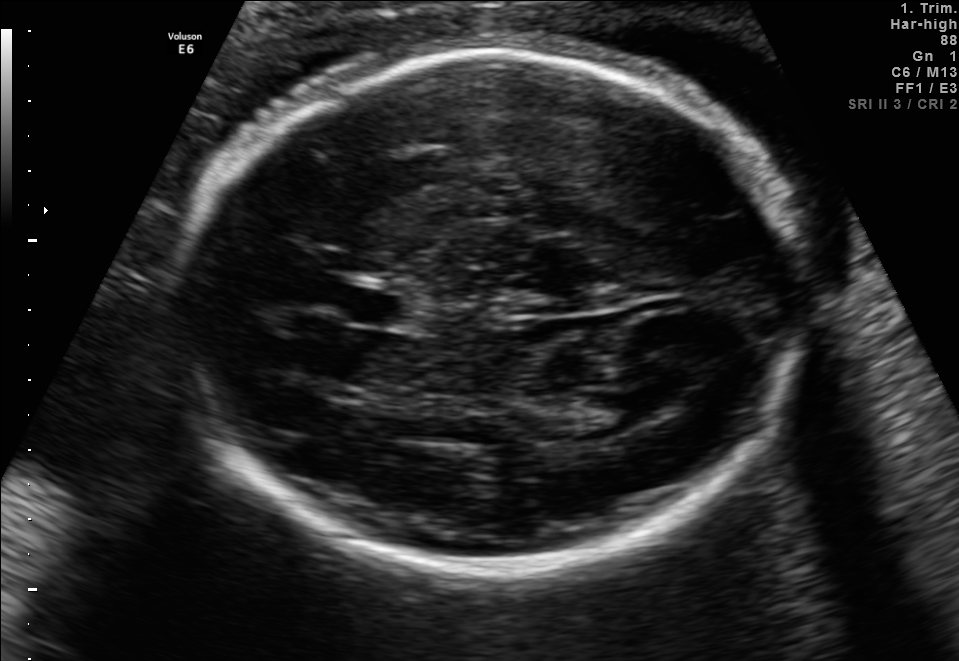
Fetal brain, trans-thalamic plane. Locate the fetal head.

Head: [180,54,819,573]